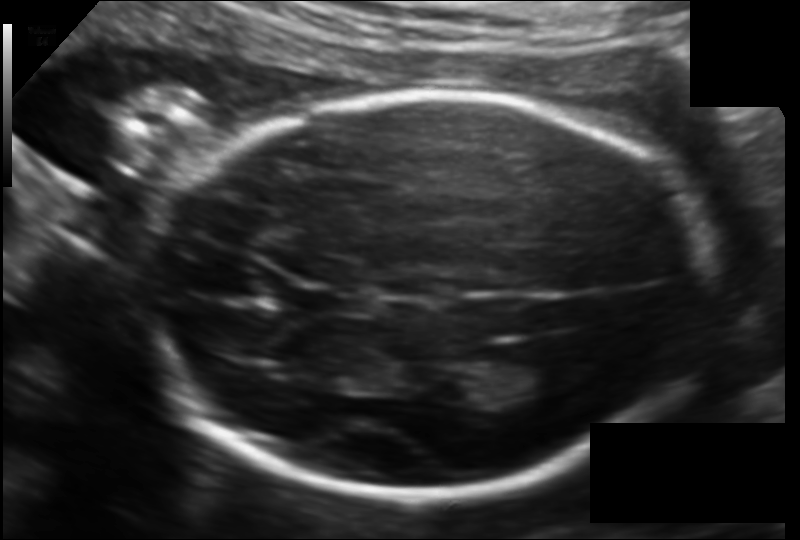
Fetal head ultrasound. Image width: 103.8 mm. Locate the fetal head and, if visible, the cavum septum pellucidum (CSP) and lateral ventricle (LV). Give bounding boxes as [x1,y1,x2,y2].

Head: [149,96,711,493]
CSP: [288,283,348,318]
Lateral ventricle: [482,344,568,401]